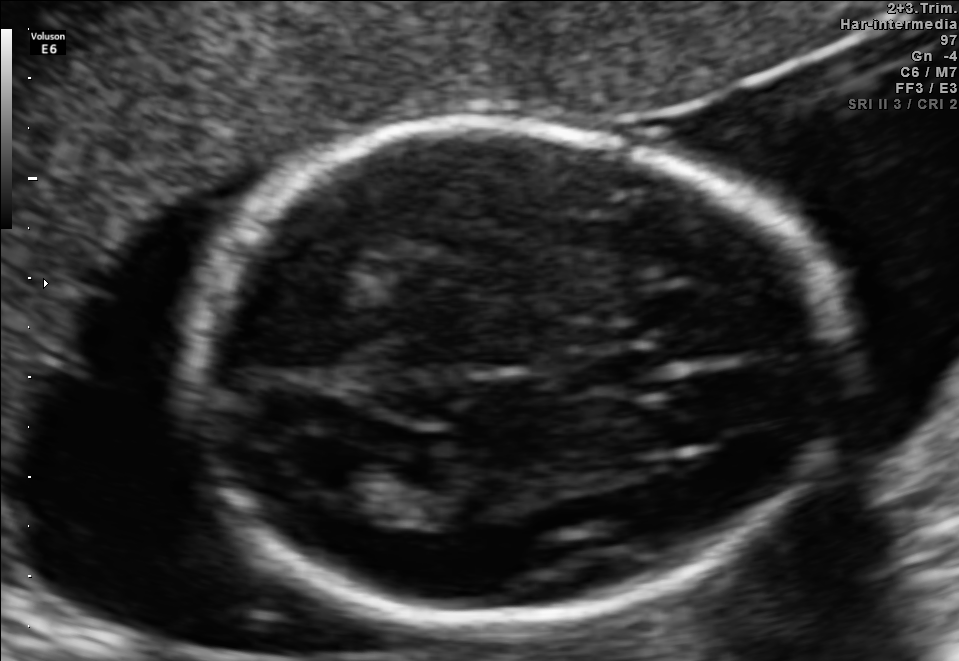
Fetal brain, trans-ventricular plane. Locate the cavum septum pellucidum.

CSP: [557,354,641,390]